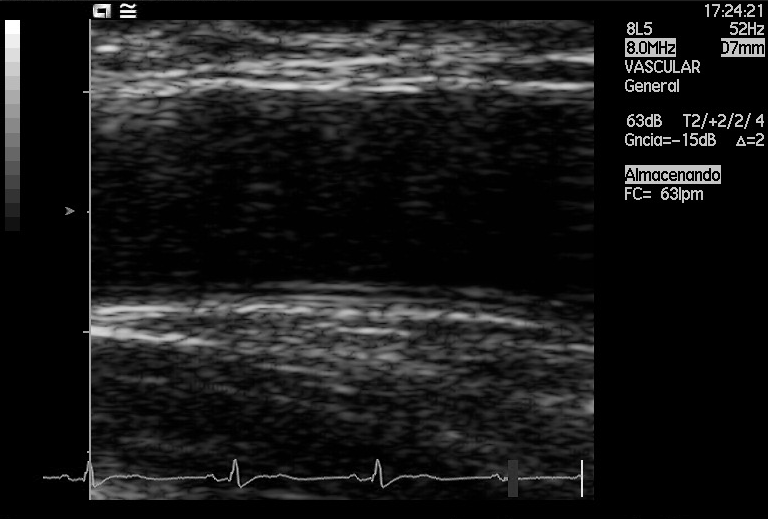
This is a 2D ultrasound frame. Does it show fetal abdomen, fetal brain, fetal femur, fetal thorax, maternal cervix, or other? If it's fetal brain and one of the three standard brain planes (trans-thalamic, trans-cerebellum, trans-ventricular), name which.

Other